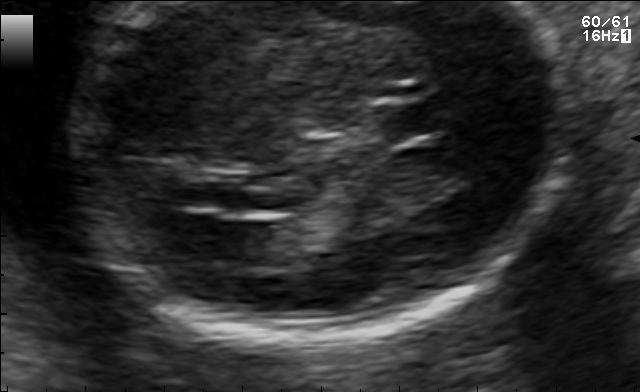
Fetal brain, trans-ventricular plane. Give [x1,y1,x2,y2] bounding boxes for each visible structure among: CSP, LV.

CSP: [379,94,458,144]
Lateral ventricle: [188,222,273,265]